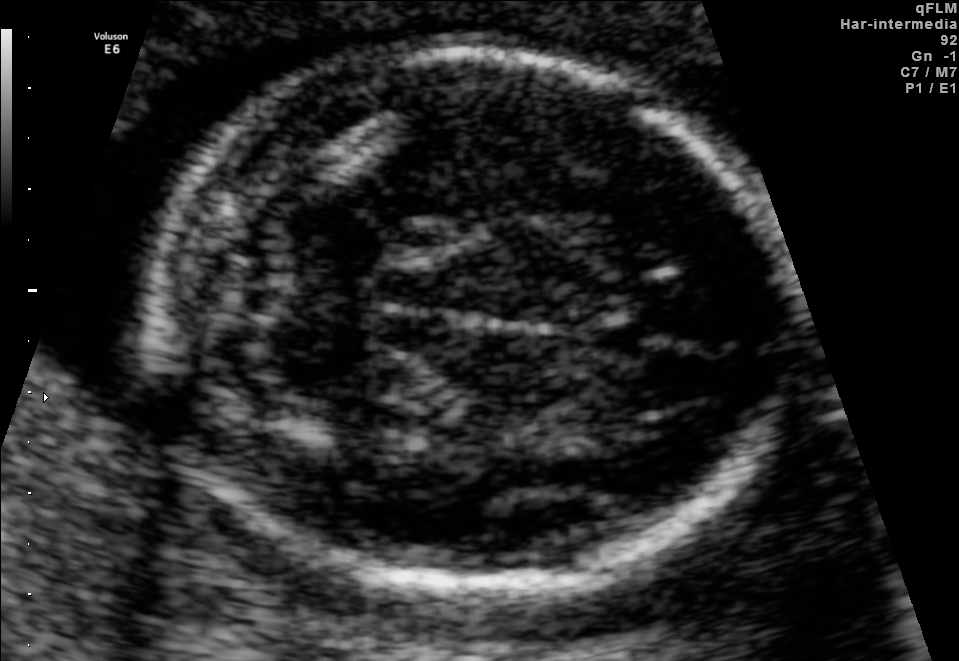
Fetal brain, trans-cerebellum plane. Locate the fetal head.

Head: [154,47,799,600]